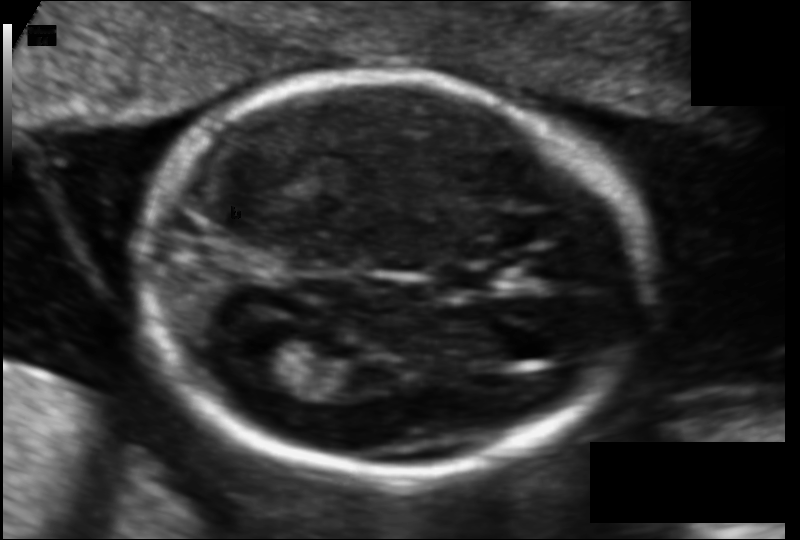
Fetal head ultrasound. Image width: 83.2 mm. Where is the fetal head?

Head bounding box: [136,74,644,475]